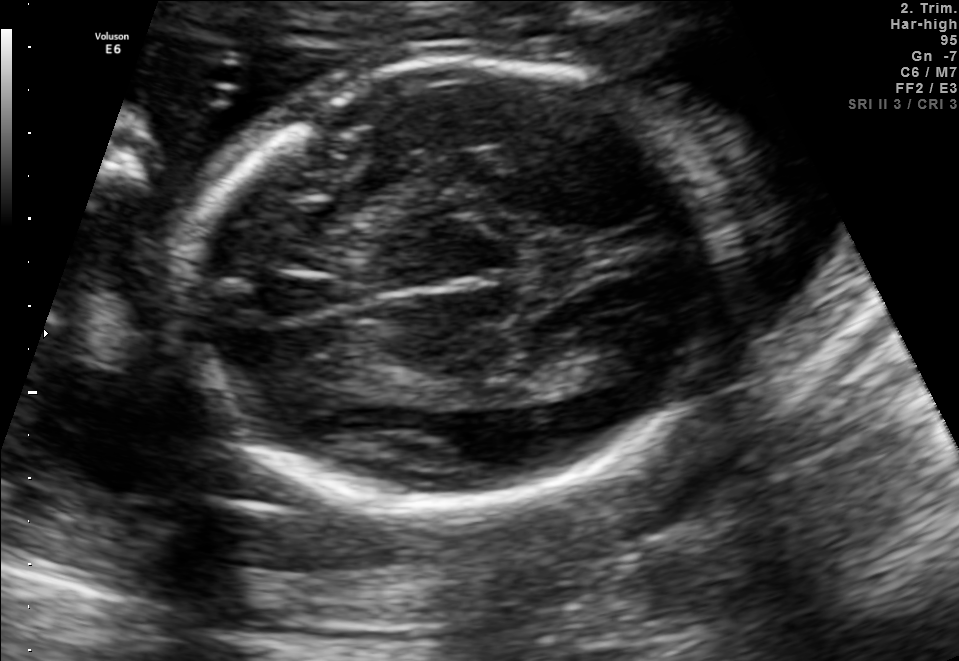
In this fetal brain, trans-thalamic plane, give bounding boxes for the head outline, cavum septum pellucidum (CSP), and lateral ventricle (LV), where visible.

Head: [182,56,719,507]